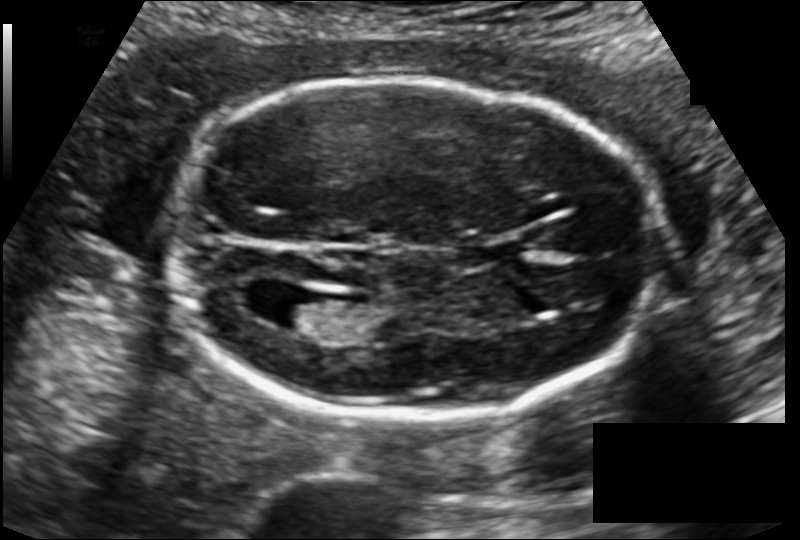
Fetal head ultrasound. Image width: 103.4 mm. Give [x1,y1,x2,y2] bounding boxes for each visible structure among: fetal head, CSP, LV.

Head: [163,78,657,419]
CSP: [462,231,528,271]
Lateral ventricle: [262,285,334,337]